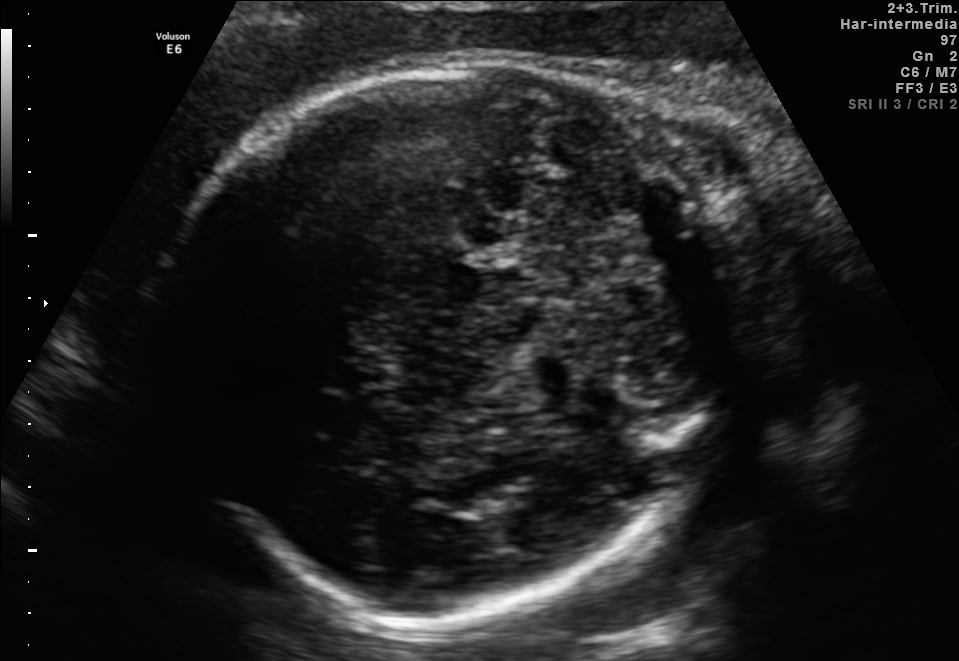
Fetal brain, trans-thalamic plane. Locate the fetal head and, if visible, the cavum septum pellucidum (CSP) and lateral ventricle (LV). Give bounding boxes as [x1,y1,x2,y2].

Head: [162,61,771,618]